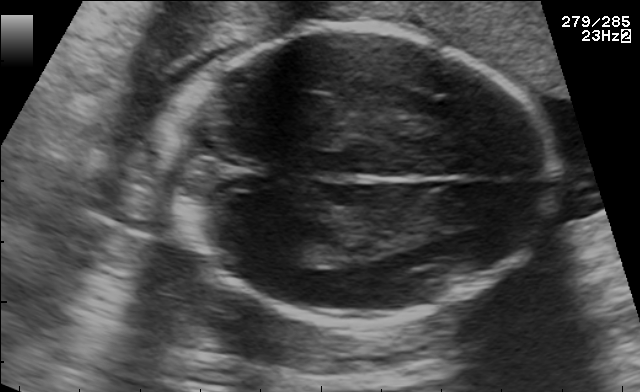
This is a 2D ultrasound frame. Does it show fetal abdomen, fetal brain, fetal femur, fetal thorax, maternal cervix, or other? If it's fetal brain and one of the three standard brain planes (trans-thalamic, trans-cerebellum, trans-ventricular), name which.

Fetal brain